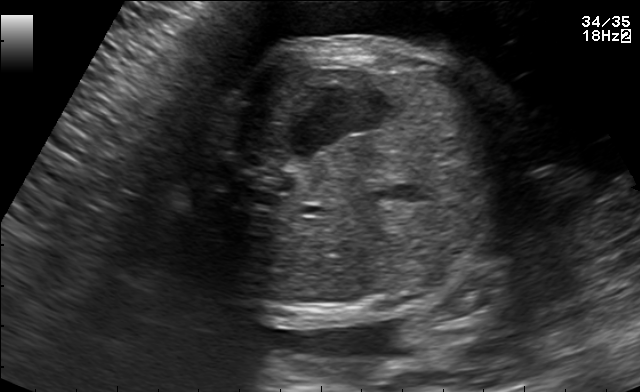
Which standard ultrasound plane is shown: fetal abdomen, fetal brain, fetal femur, fetal thorax, maternal cervix, or other? If it's fetal brain and one of the three standard brain planes (trans-thalamic, trans-cerebellum, trans-ventricular), name which.

Fetal abdomen